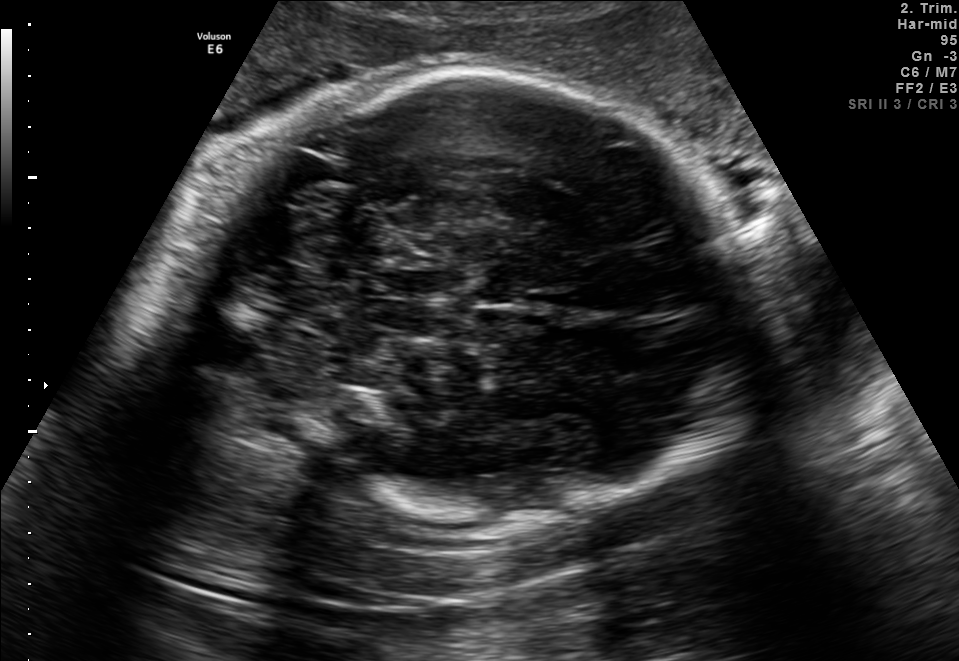
Fetal brain, trans-thalamic plane. Locate the fetal head and, if visible, the cavum septum pellucidum (CSP) and lateral ventricle (LV). Give bounding boxes as [x1,y1,x2,y2].

Head: [218,67,755,528]